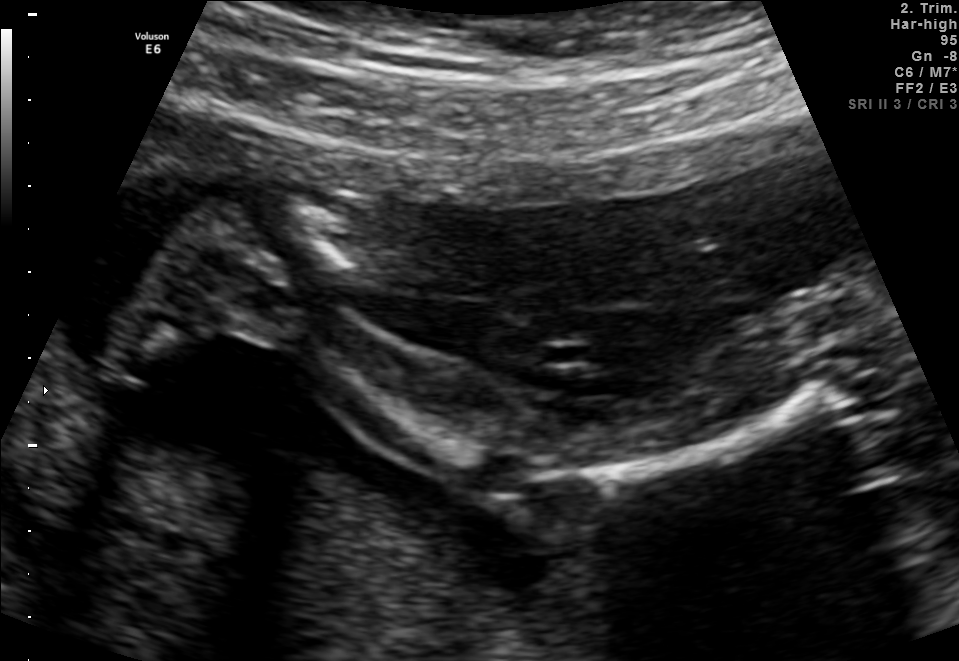
This is a 2D ultrasound frame. Does it show fetal abdomen, fetal brain, fetal femur, fetal thorax, maternal cervix, or other? If it's fetal brain and one of the three standard brain planes (trans-thalamic, trans-cerebellum, trans-ventricular), name which.

Fetal femur